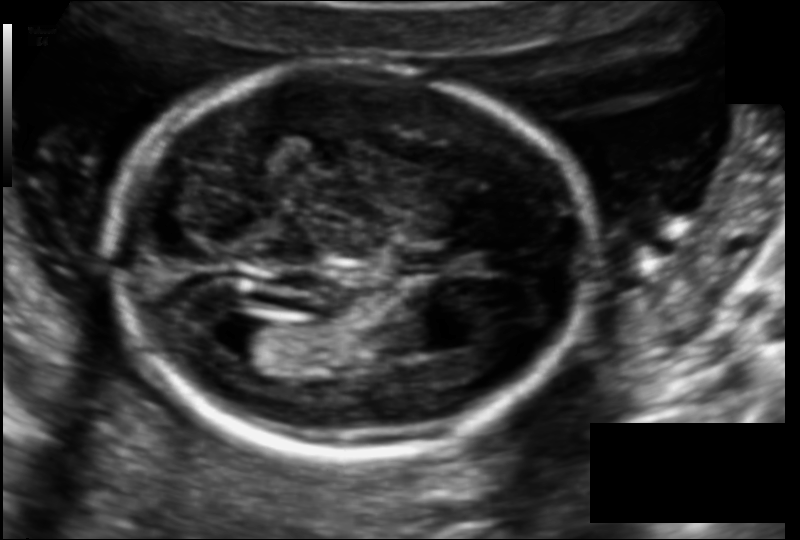
Measure the fetal head circumference shown in this ultrasound image. Image width: 91.5 mm.

Head circumference: 160.7 mm.